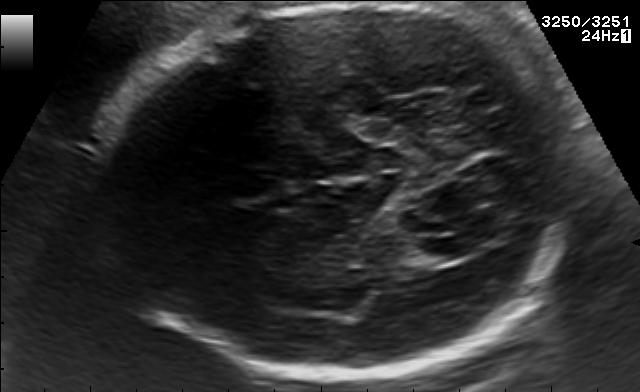
Fetal brain, trans-thalamic plane. Locate the fetal head.

Head: [109,3,573,381]